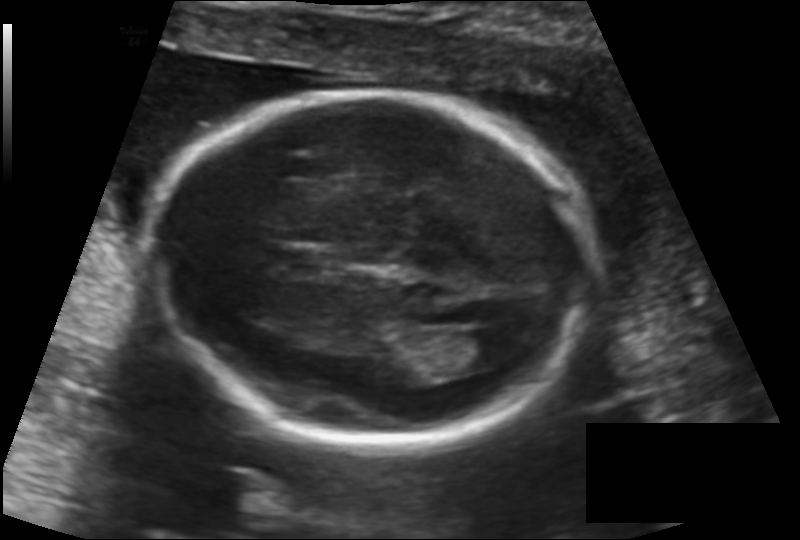
Estimate the fetal head circumference from this 2D ultrasound.

Head circumference: 175.1 mm (image width 109.6 mm).